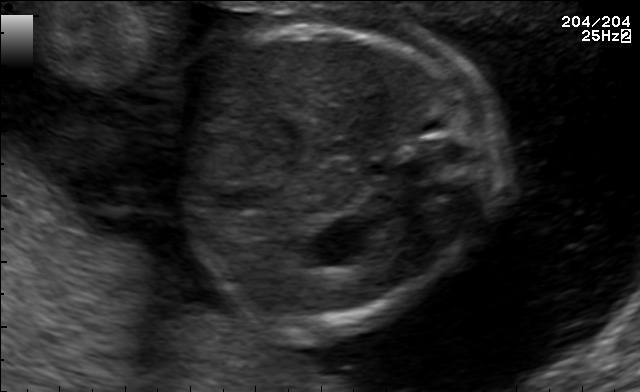
This is a 2D ultrasound frame. Does it show fetal abdomen, fetal brain, fetal femur, fetal thorax, maternal cervix, or other? If it's fetal brain and one of the three standard brain planes (trans-thalamic, trans-cerebellum, trans-ventricular), name which.

Fetal abdomen